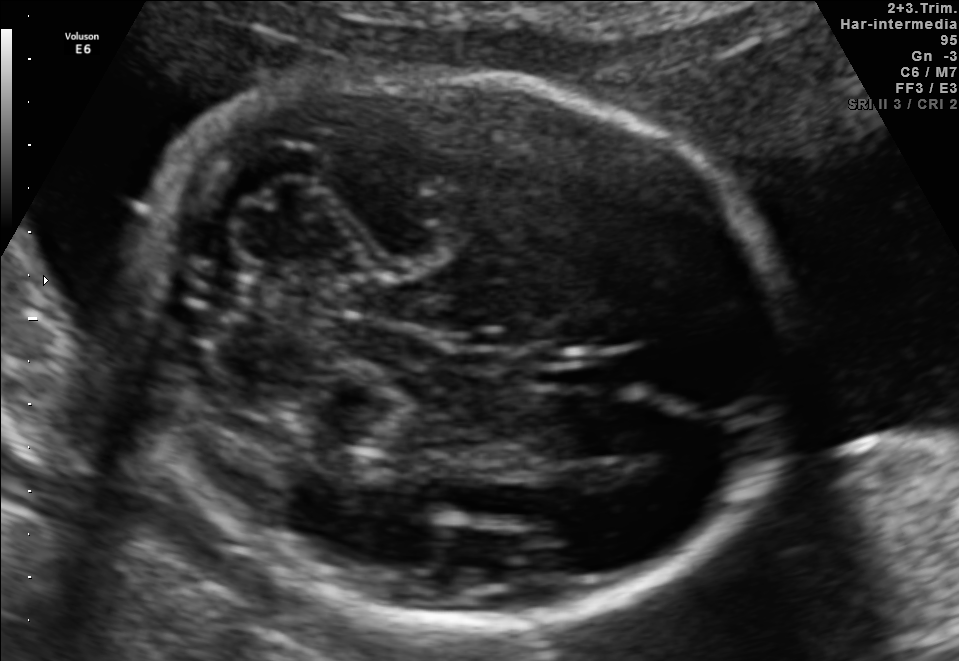
Fetal brain, trans-cerebellum plane. Give [x1,y1,x2,y2] bounding boxes for each visible structure among: fetal head, CSP, LV.

Head: [128,71,789,630]